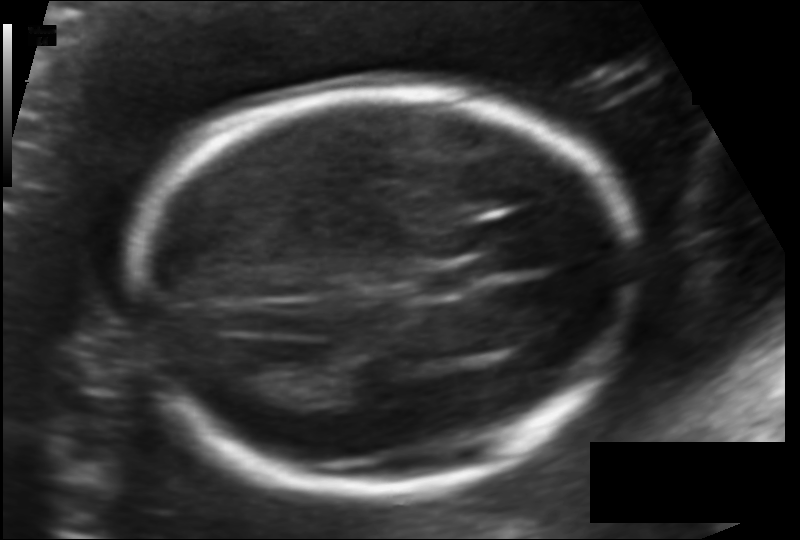
From this fetal ultrasound, estimate the head circumference (image width 99.3 mm).

Head circumference: 182.1 mm.